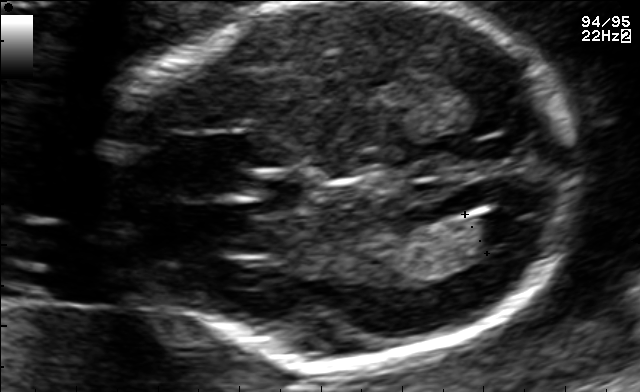
In this fetal brain, trans-ventricular plane, give bounding boxes for the head outline, cavum septum pellucidum (CSP), and lateral ventricle (LV), where visible.

Head: [94,1,595,377]
CSP: [236,180,299,210]
Lateral ventricle: [465,200,538,252]